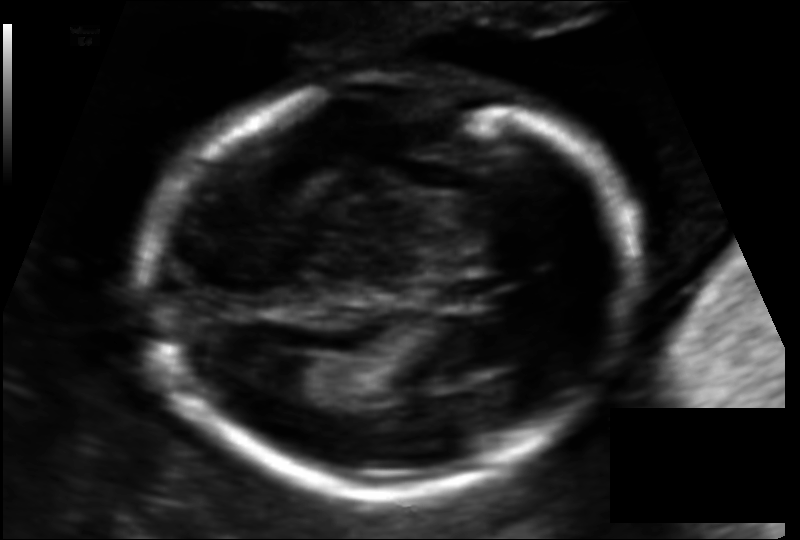
Estimate the fetal head circumference from this 2D ultrasound.

Head circumference: 170.9 mm (image width 92.3 mm).